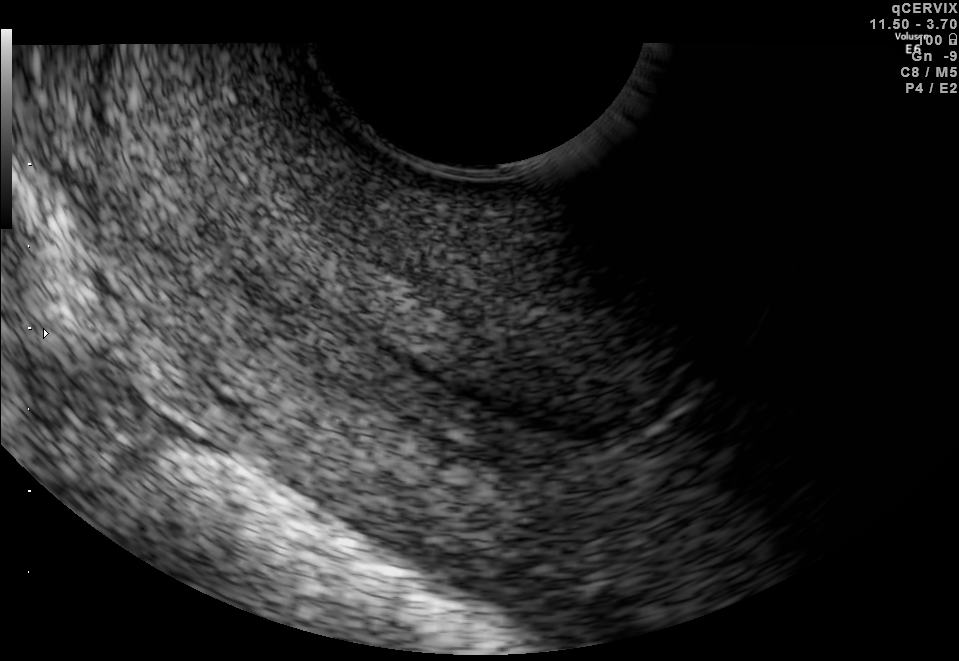
Which standard ultrasound plane is shown: fetal abdomen, fetal brain, fetal femur, fetal thorax, maternal cervix, or other? If it's fetal brain and one of the three standard brain planes (trans-thalamic, trans-cerebellum, trans-ventricular), name which.

Maternal cervix